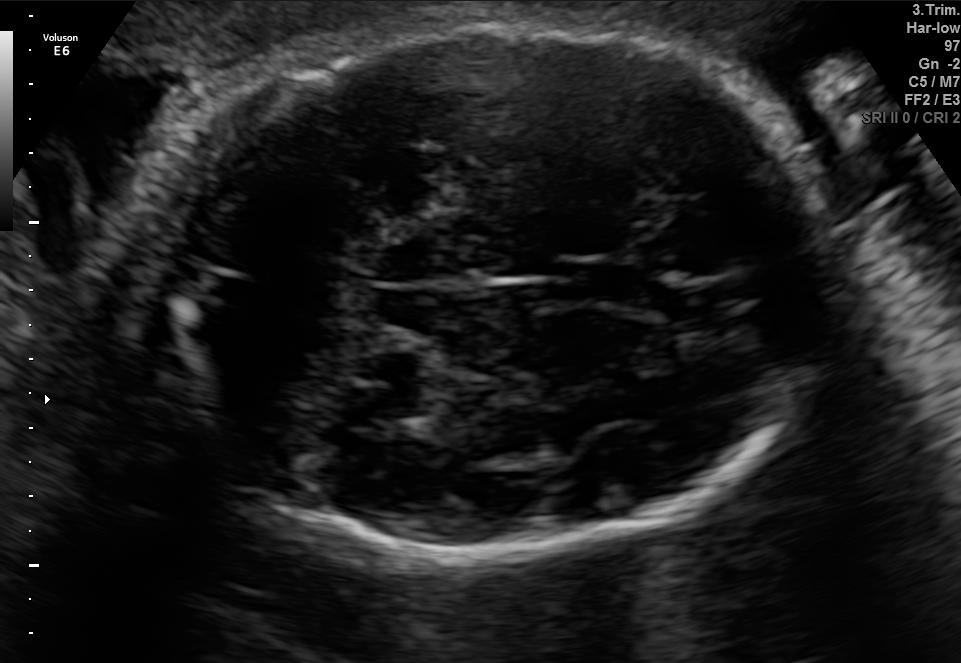
Fetal brain, trans-cerebellum plane. Give [x1,y1,x2,y2] bounding boxes for each visible structure among: fetal head, CSP, LV.

Head: [140,24,829,555]
CSP: [571,255,658,312]